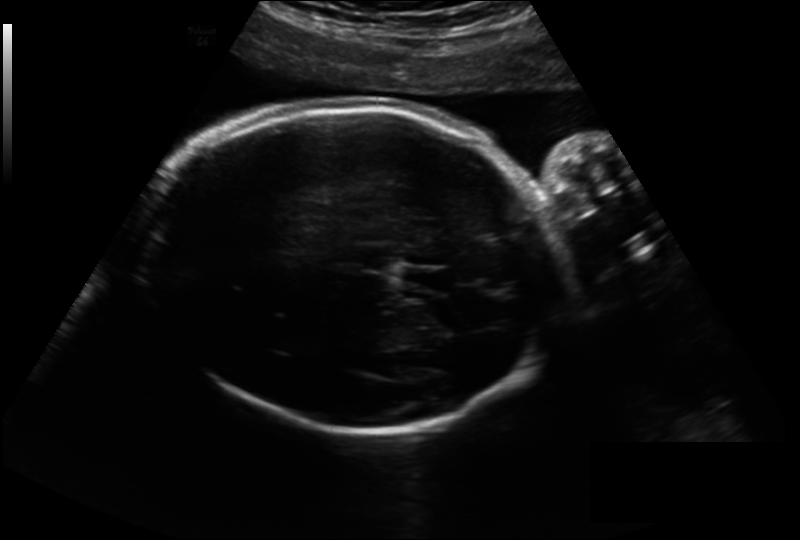
Fetal head ultrasound. Image width: 194.6 mm. Locate the fetal head and, if visible, the cavum septum pellucidum (CSP) and lateral ventricle (LV). Give bounding boxes as [x1,y1,x2,y2].

Head: [139,102,566,430]
CSP: [400,266,450,291]